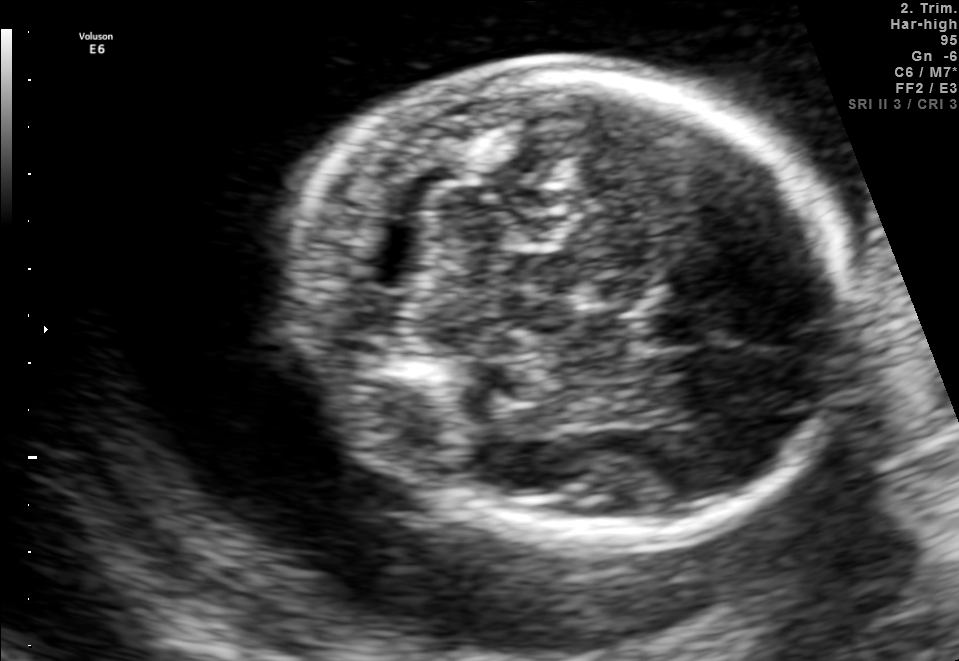
Fetal brain, trans-cerebellum plane. Locate the fetal head.

Head: [299,72,852,547]